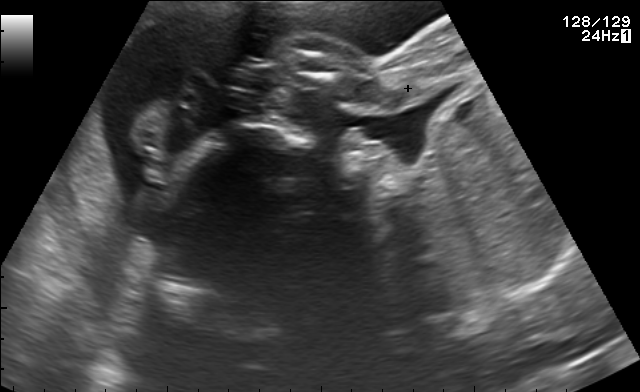
This is a 2D ultrasound frame. Does it show fetal abdomen, fetal brain, fetal femur, fetal thorax, maternal cervix, or other? If it's fetal brain and one of the three standard brain planes (trans-thalamic, trans-cerebellum, trans-ventricular), name which.

Other